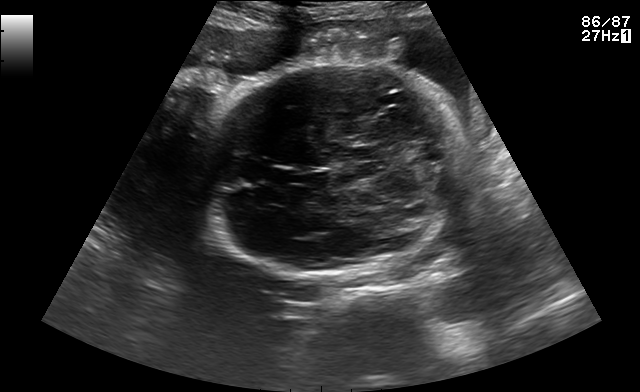
Fetal brain, trans-thalamic plane. Locate the fetal head.

Head: [198,65,470,278]